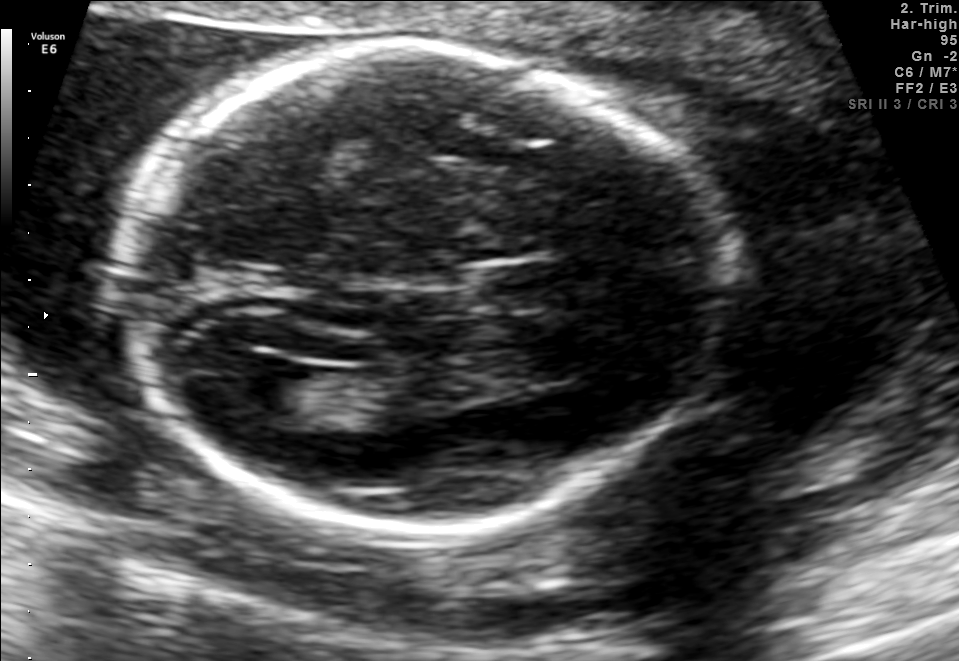
Fetal brain, trans-ventricular plane. Locate the fetal head.

Head: [106,33,747,548]